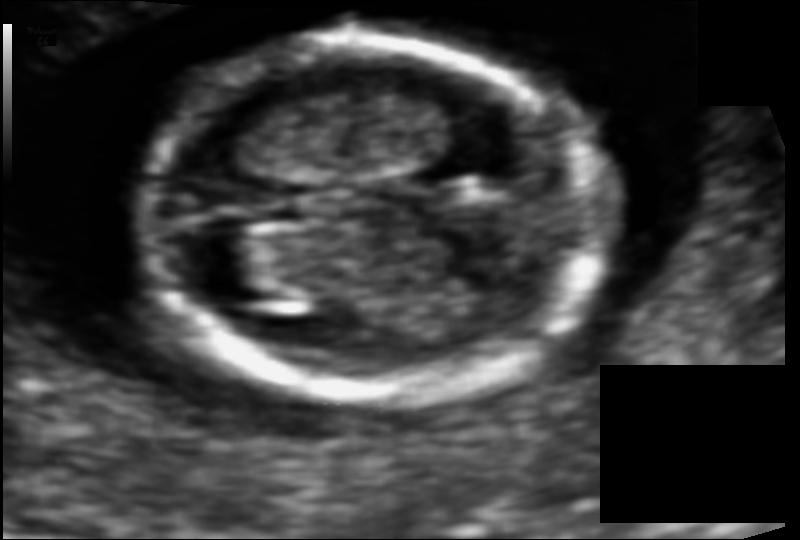
Fetal head ultrasound. Image width: 59.6 mm. Give [x1,y1,x2,y2] bounding boxes for each visible structure among: fetal head, CSP, LV.

Head: [139,43,604,397]